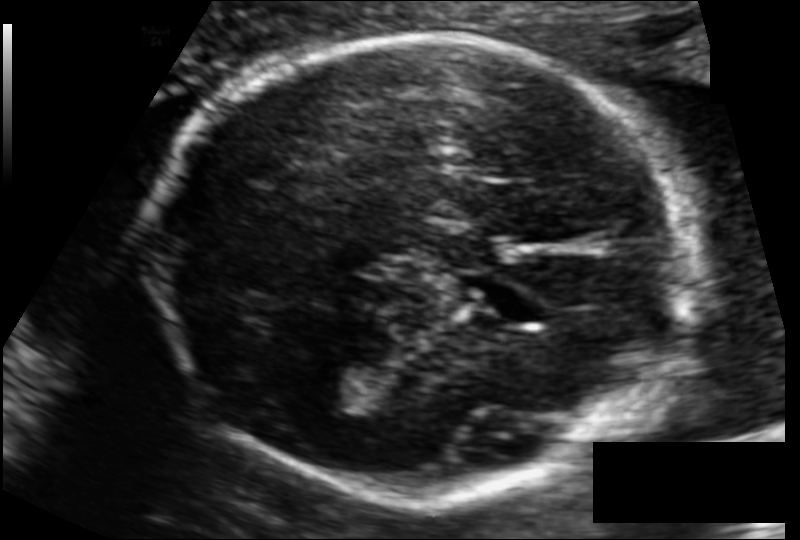
Fetal head ultrasound. Image width: 89.9 mm. Locate the fetal head.

Head: [152,33,690,495]